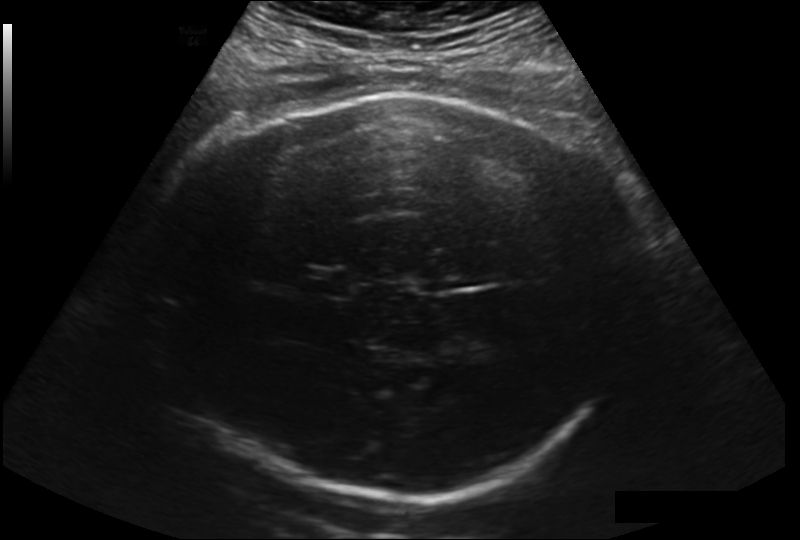
What is the fetal head circumference? Image width is 179.8 mm.

327.6 mm